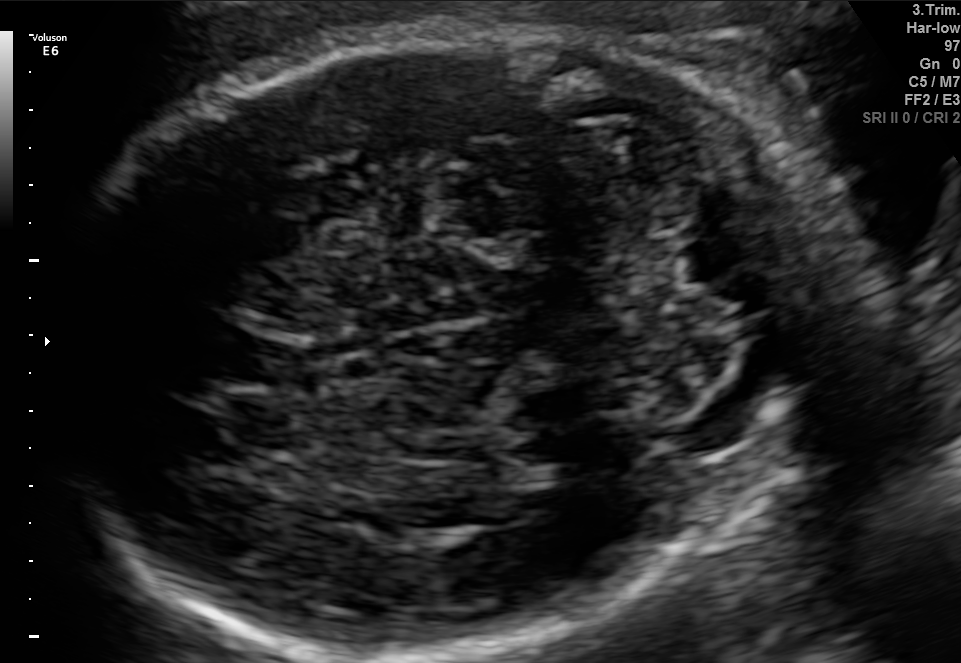
Fetal brain, trans-cerebellum plane. Where is the fetal head?

Head bounding box: [51,25,860,648]